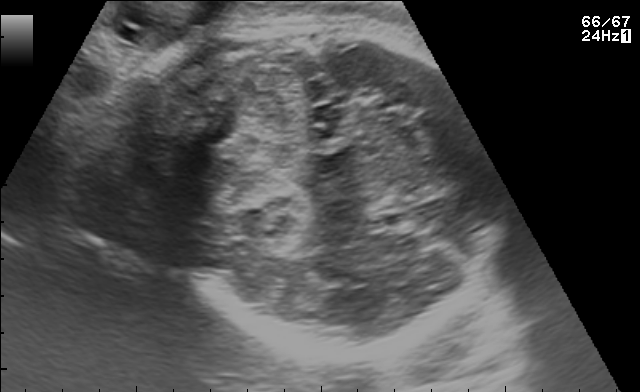
Identify the standard plane in this ultrasound image: fetal abdomen, fetal brain, fetal femur, fetal thorax, maternal cervix, or other. If it's fetal brain and one of the three standard brain planes (trans-thalamic, trans-cerebellum, trans-ventricular), name which.

Fetal brain